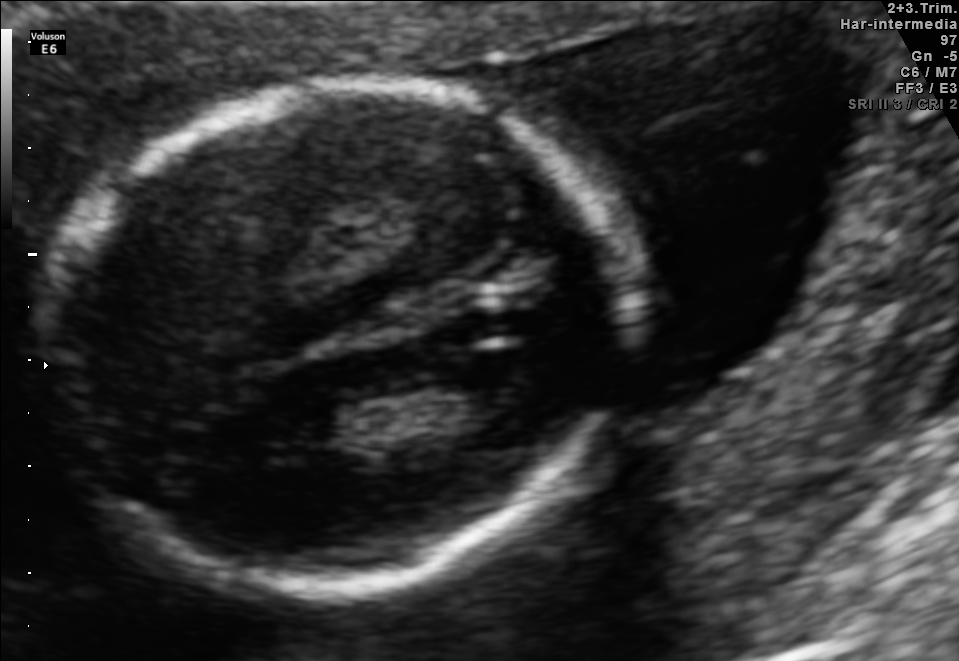
In this fetal brain, trans-thalamic plane, give bounding boxes for the head outline, cavum septum pellucidum (CSP), and lateral ventricle (LV), where visible.

Head: [43,77,624,594]